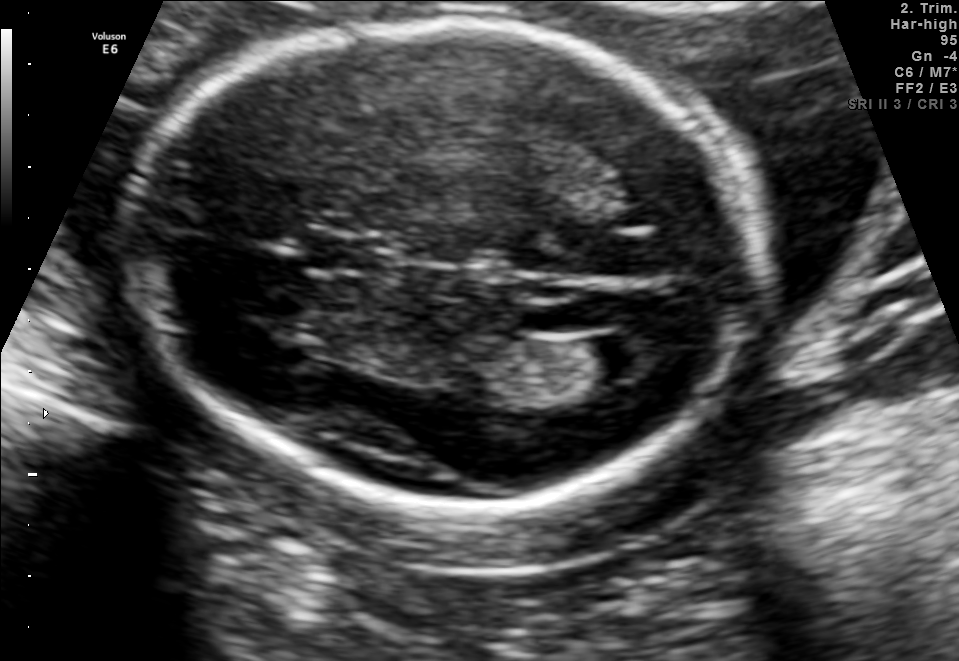
Fetal brain, trans-ventricular plane. Locate the cavum septum pellucidum.

CSP: [297,223,402,287]